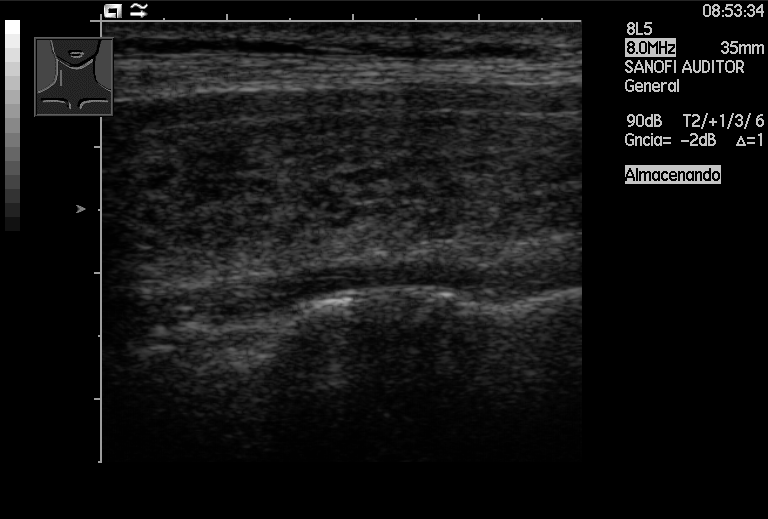
Identify the standard plane in this ultrasound image: fetal abdomen, fetal brain, fetal femur, fetal thorax, maternal cervix, or other. If it's fetal brain and one of the three standard brain planes (trans-thalamic, trans-cerebellum, trans-ventricular), name which.

Other